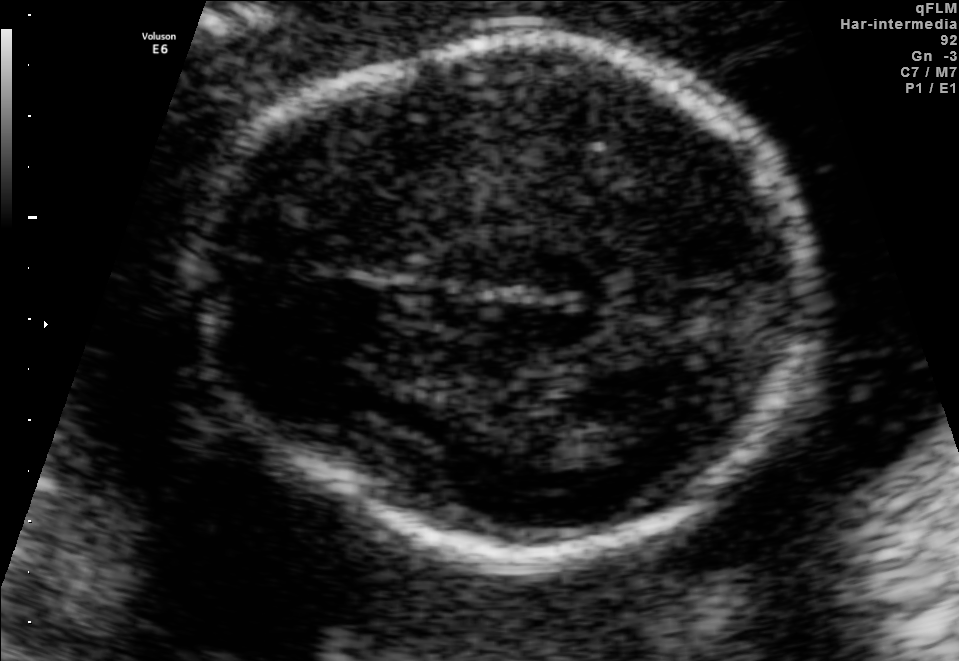
Fetal brain, trans-thalamic plane. Locate the fetal head.

Head: [201,39,810,554]